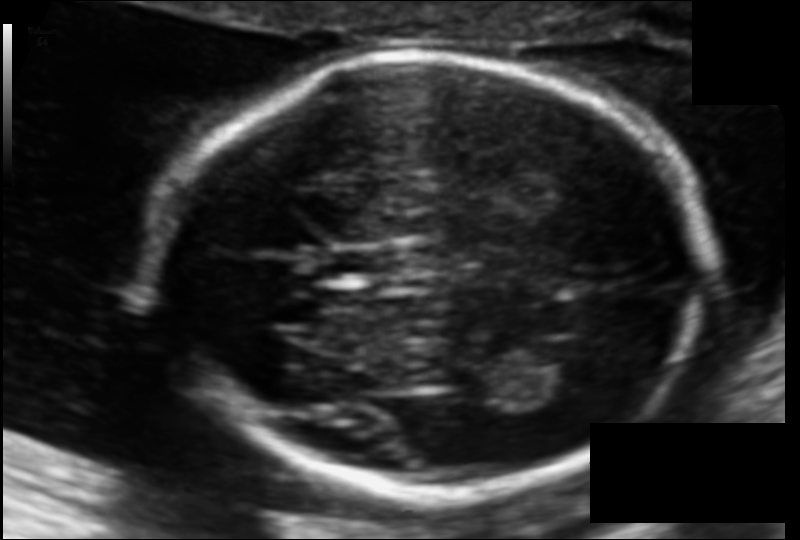
Fetal head ultrasound. Image width: 86.8 mm. Give [x1,y1,x2,y2] bounding boxes for each visible structure among: fetal head, CSP, LV.

Head: [154,54,704,491]
CSP: [329,249,393,278]
Lateral ventricle: [519,337,601,398]